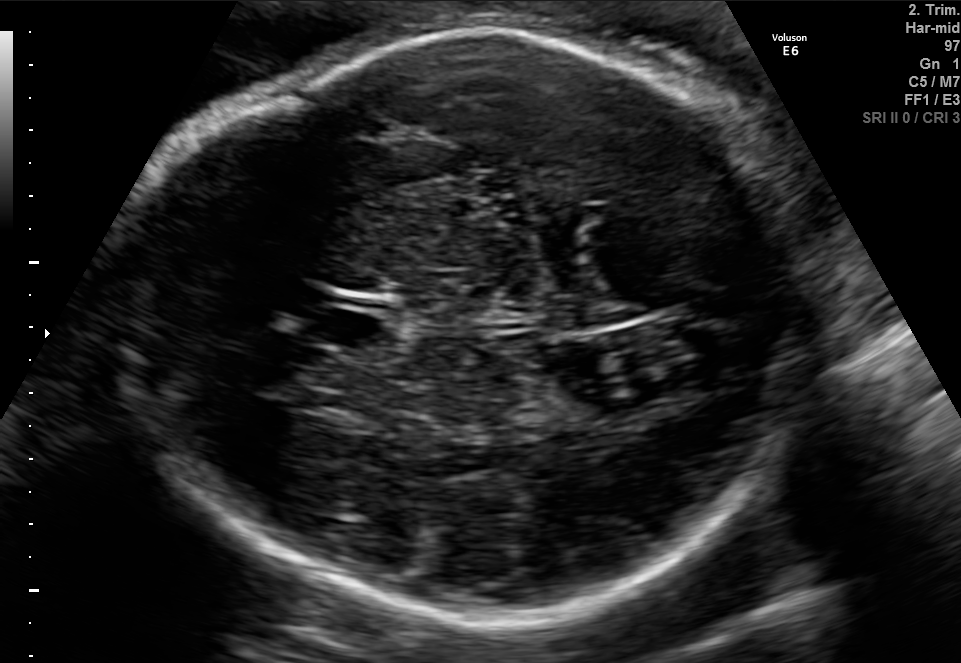
Fetal brain, trans-thalamic plane. Where is the fetal head?

Head bounding box: [112,29,835,630]